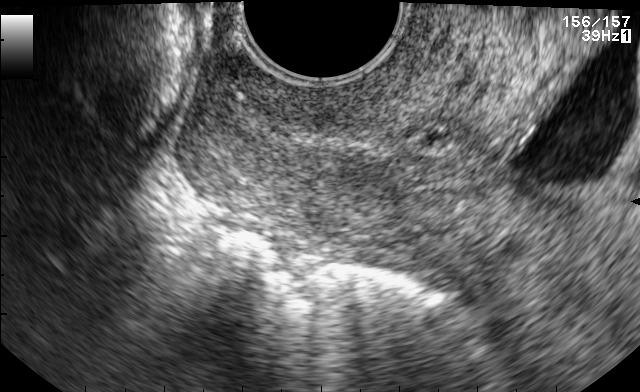
Identify the standard plane in this ultrasound image: fetal abdomen, fetal brain, fetal femur, fetal thorax, maternal cervix, or other. If it's fetal brain and one of the three standard brain planes (trans-thalamic, trans-cerebellum, trans-ventricular), name which.

Maternal cervix